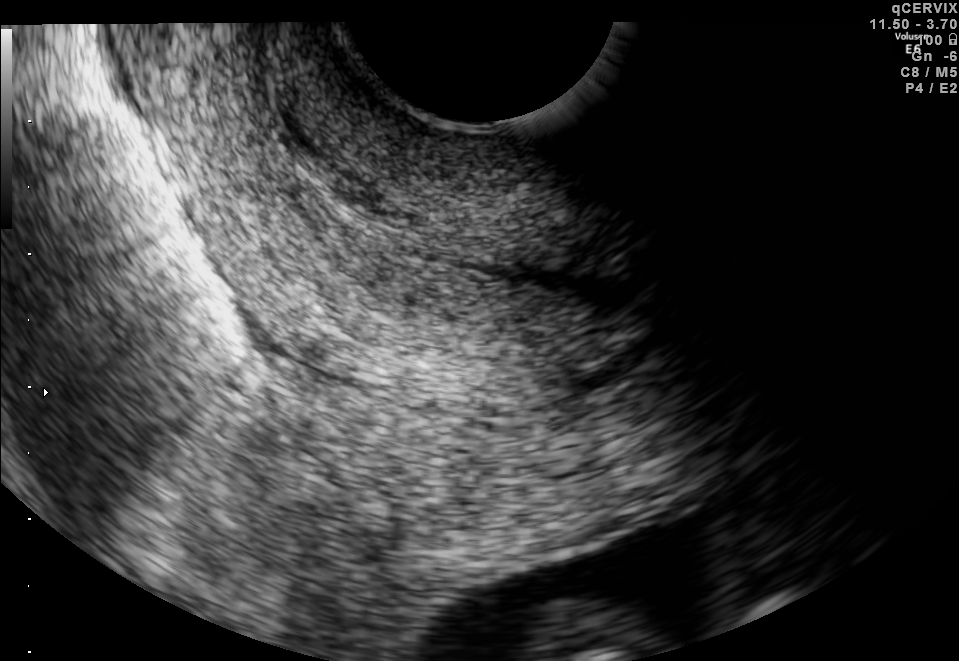
Identify the standard plane in this ultrasound image: fetal abdomen, fetal brain, fetal femur, fetal thorax, maternal cervix, or other. If it's fetal brain and one of the three standard brain planes (trans-thalamic, trans-cerebellum, trans-ventricular), name which.

Maternal cervix